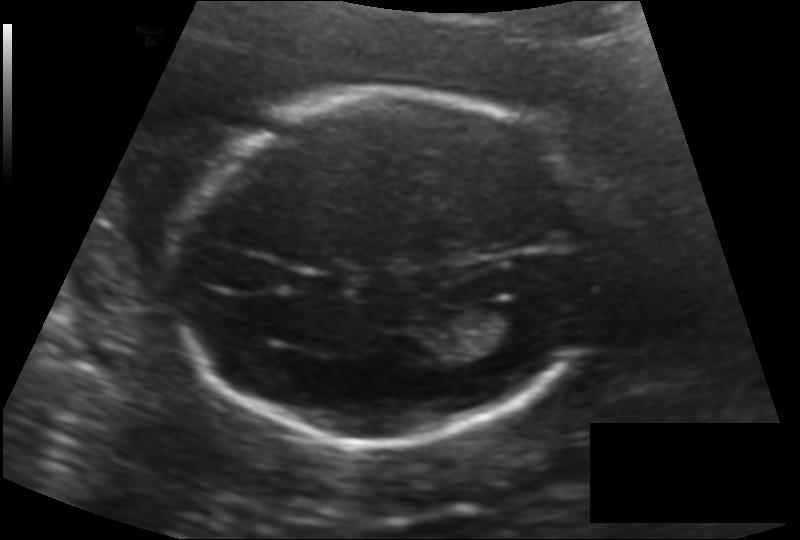
Fetal head ultrasound. Image width: 112.2 mm. Where is the fetal head?

Head bounding box: [169,91,594,445]